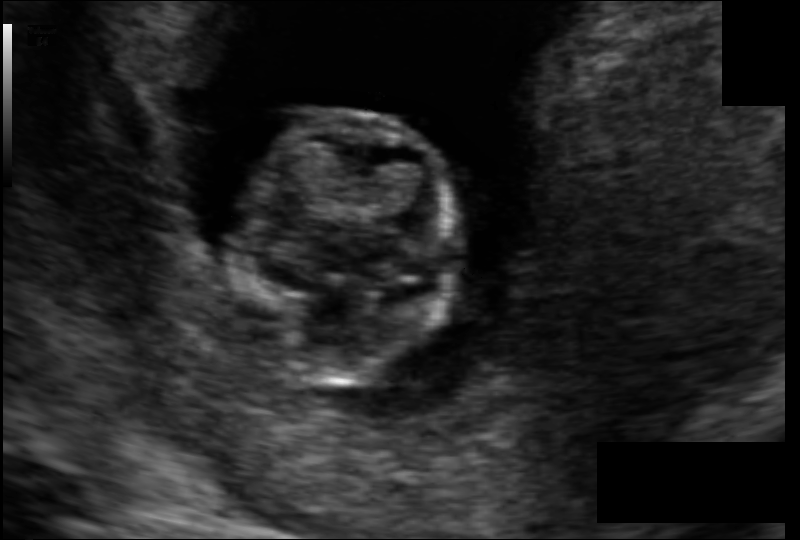
Estimate the fetal head circumference from this 2D ultrasound. Image width: 72.7 mm.

Head circumference: 73.1 mm.